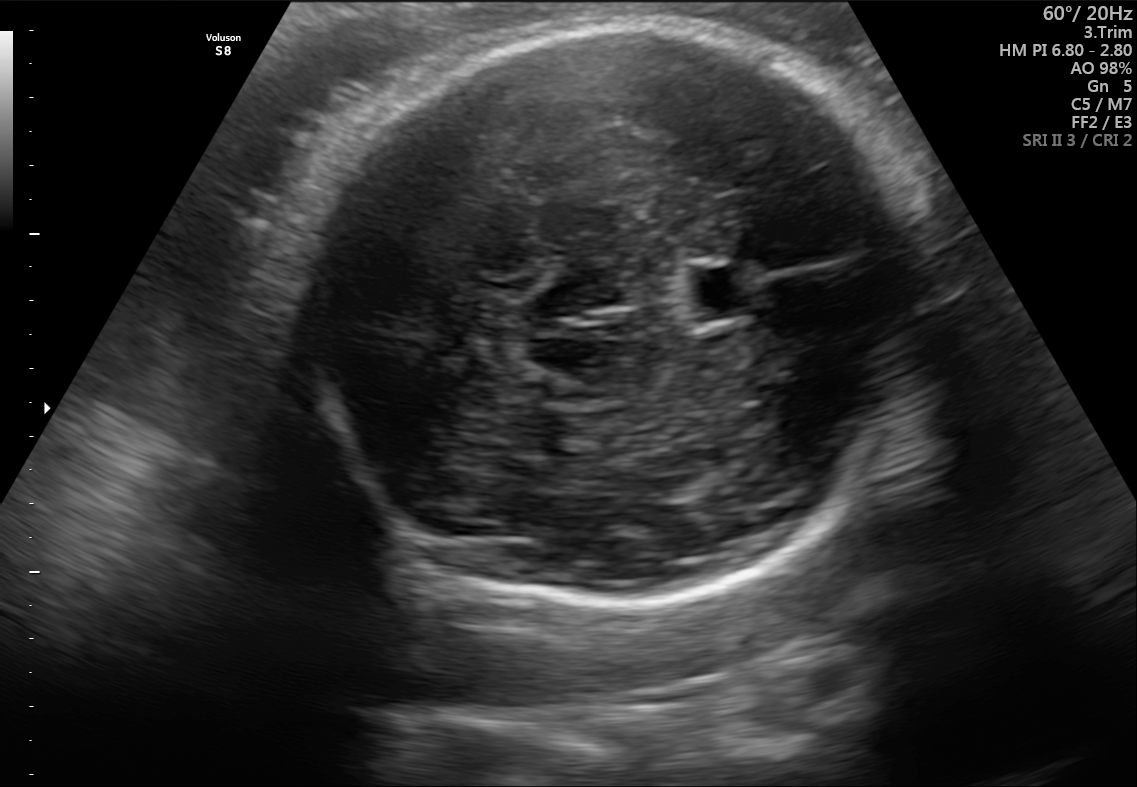
Fetal brain, trans-thalamic plane. Where is the cavum septum pellucidum?

CSP bounding box: [682,260,767,325]